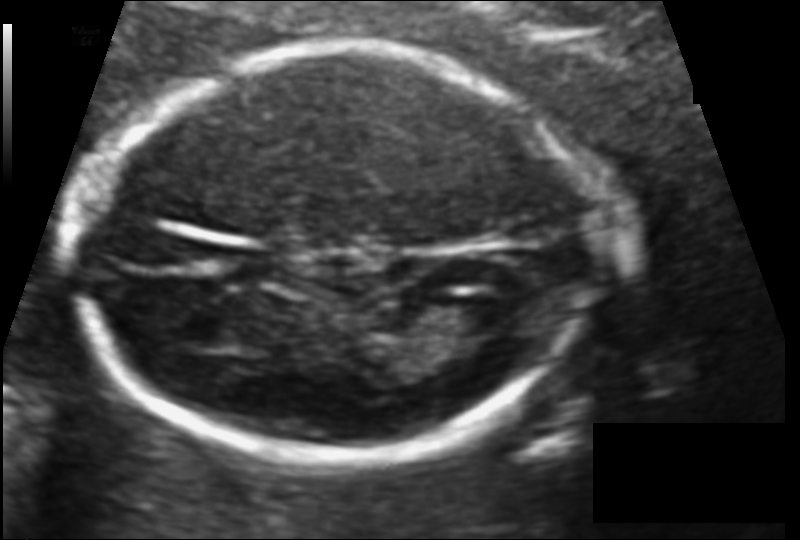
In this fetal head ultrasound, give bounding boxes for the head outline, cavum septum pellucidum (CSP), and lateral ventricle (LV), where visible. Image width: 81.3 mm.

Head: [76,49,587,463]
Lateral ventricle: [436,294,507,336]